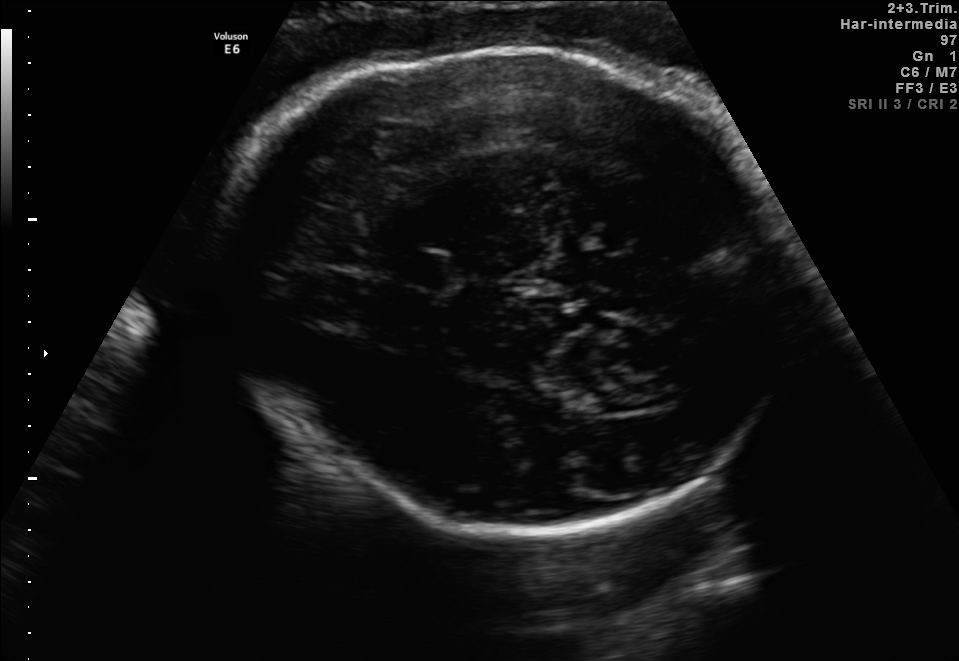
Fetal brain, trans-thalamic plane. Give [x1,y1,x2,y2] bounding boxes for each visible structure among: fetal head, CSP, LV.

Head: [206,46,807,531]
CSP: [403,252,452,290]
Lateral ventricle: [584,378,671,419]